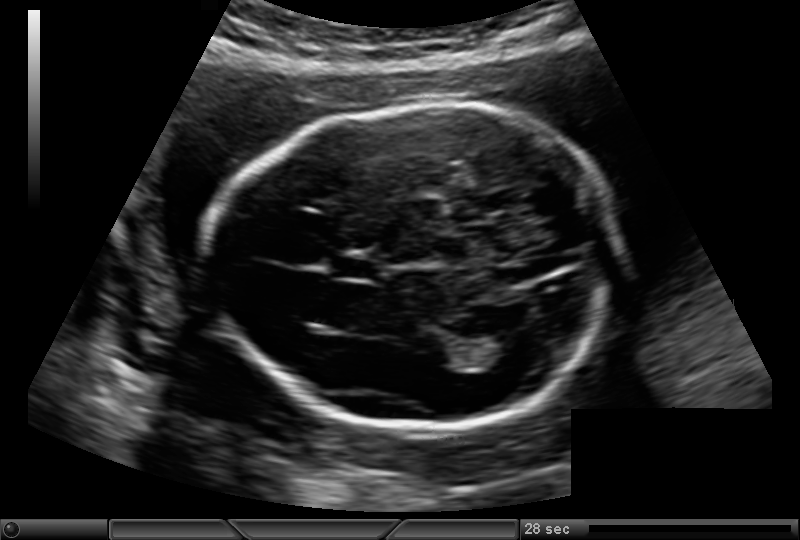
Fetal head ultrasound. Image width: 117.2 mm. Where is the cavum septum pellucidum?

CSP bounding box: [331,255,377,282]